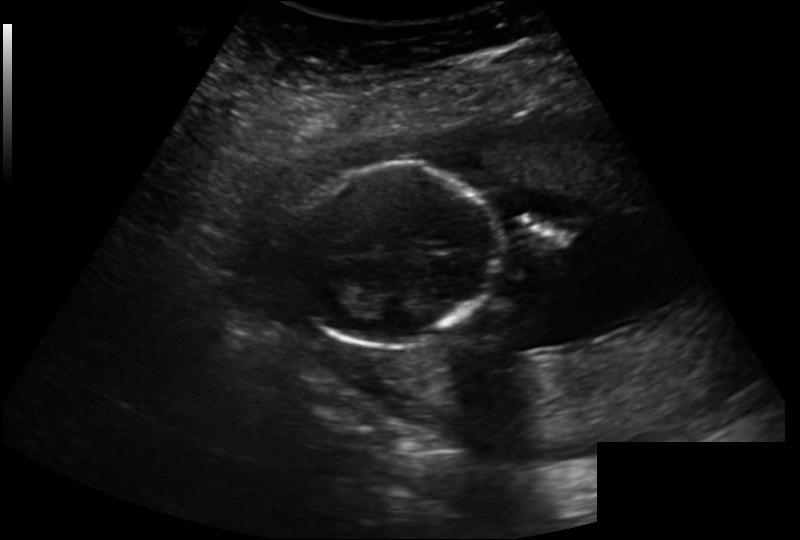
Estimate the fetal head circumference from this 2D ultrasound.

Head circumference: 134.0 mm (image width 161.6 mm).